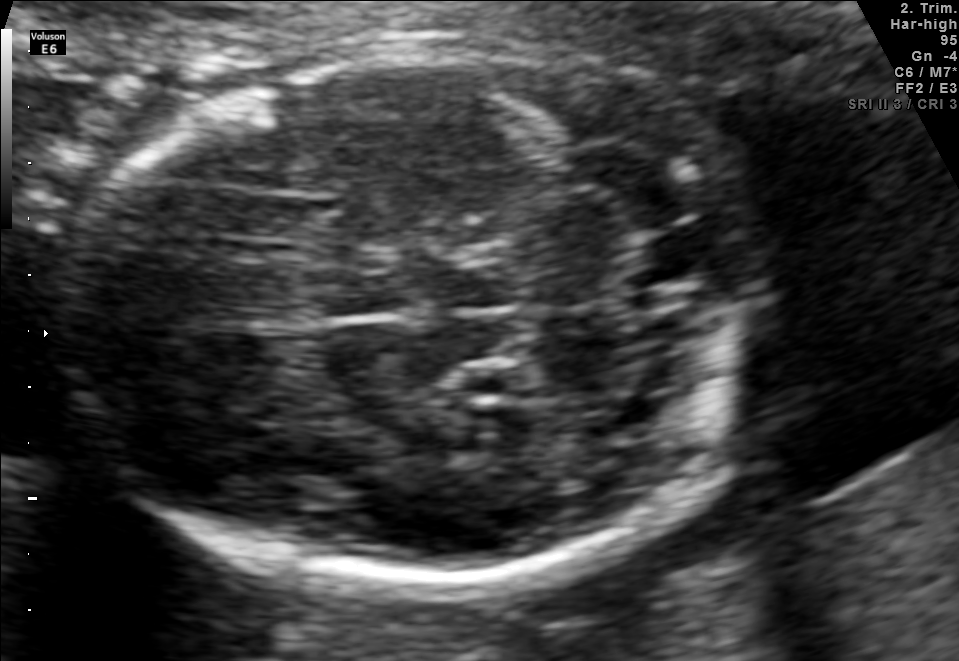
Fetal brain, trans-cerebellum plane. Locate the fetal head and, if visible, the cavum septum pellucidum (CSP) and lateral ventricle (LV). Give bounding boxes as [x1,y1,x2,y2].

Head: [69,49,764,592]